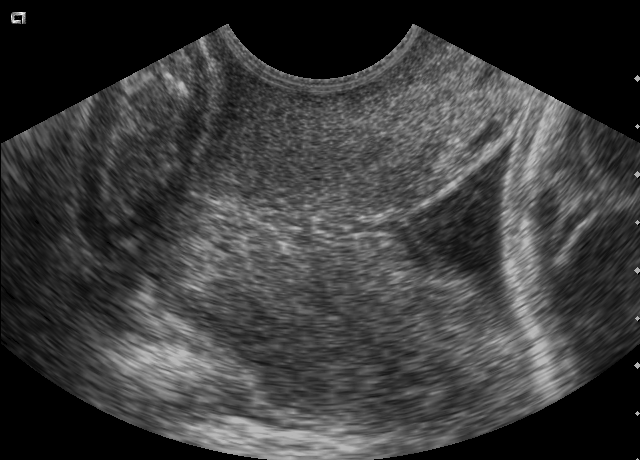
This is a 2D ultrasound frame. Does it show fetal abdomen, fetal brain, fetal femur, fetal thorax, maternal cervix, or other? If it's fetal brain and one of the three standard brain planes (trans-thalamic, trans-cerebellum, trans-ventricular), name which.

Maternal cervix